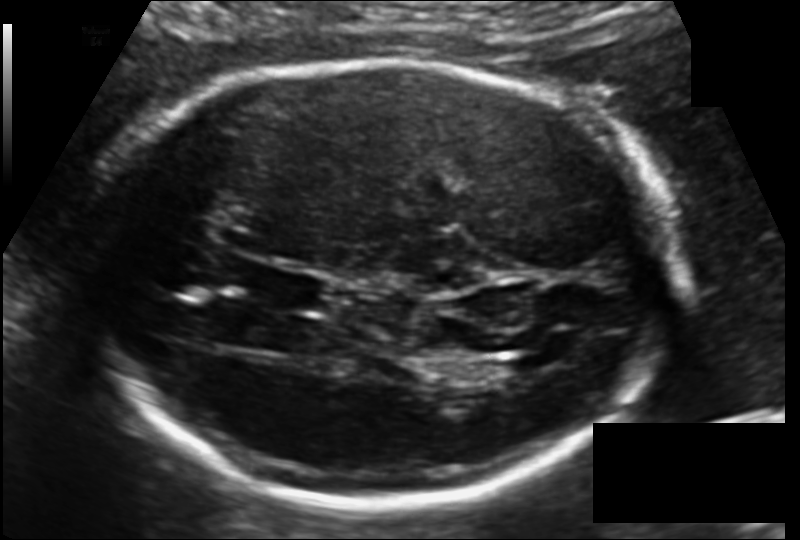
Fetal head ultrasound. Image width: 107.8 mm. Where is the lateral ventricle?

Lateral ventricle bounding box: [499,348,555,380]